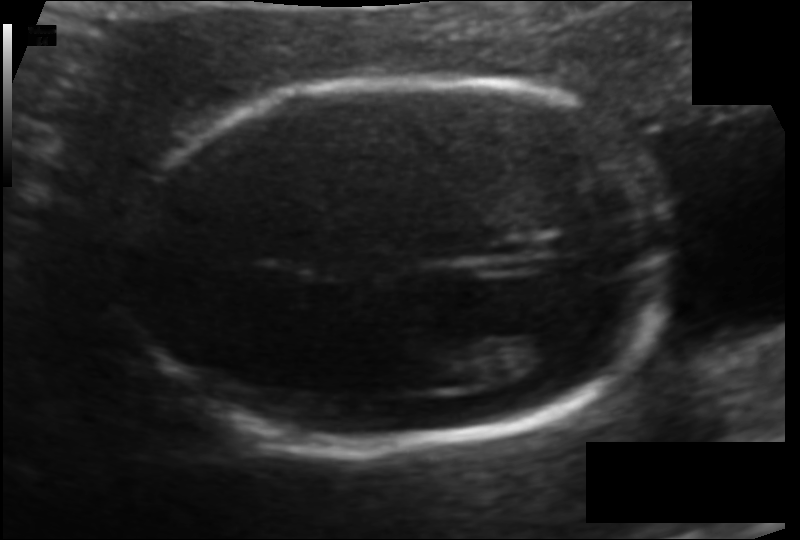
From this fetal ultrasound, estimate the head circumference (image width 83.8 mm).

Head circumference: 156.6 mm.